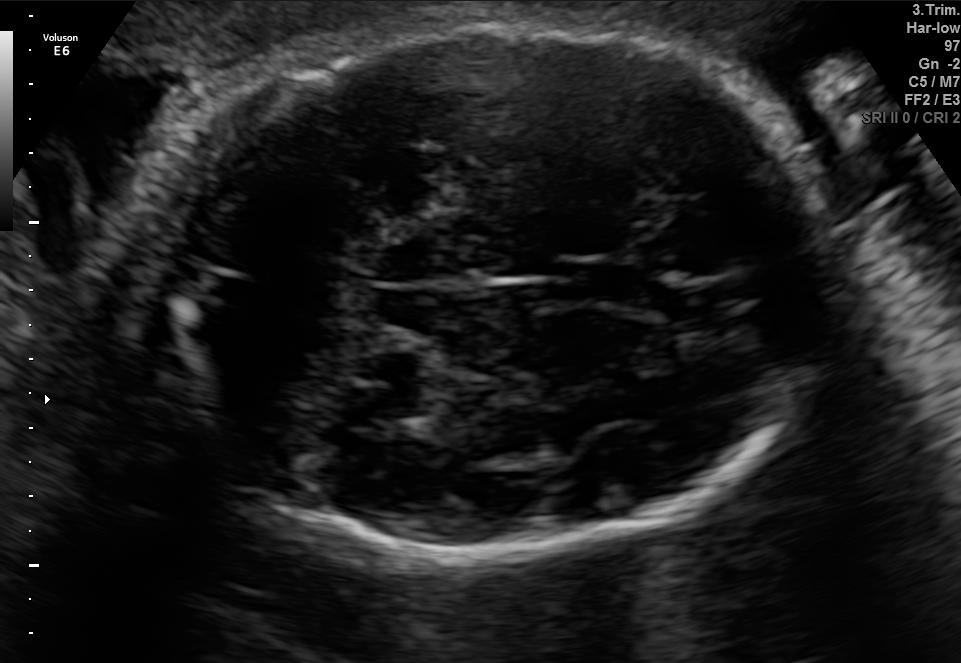
Fetal brain, trans-cerebellum plane. Locate the fetal head.

Head: [140,24,829,555]